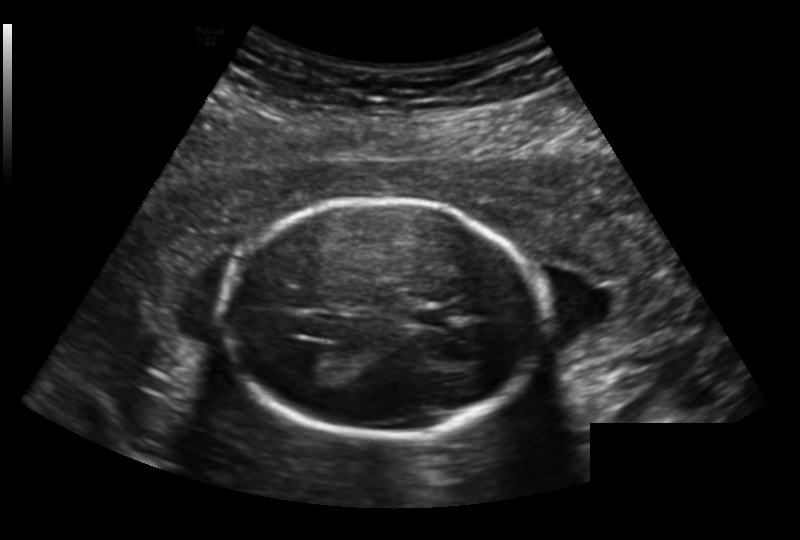
Fetal head ultrasound. Image width: 152.4 mm. Locate the cavum septum pellucidum.

CSP: [412,306,452,328]